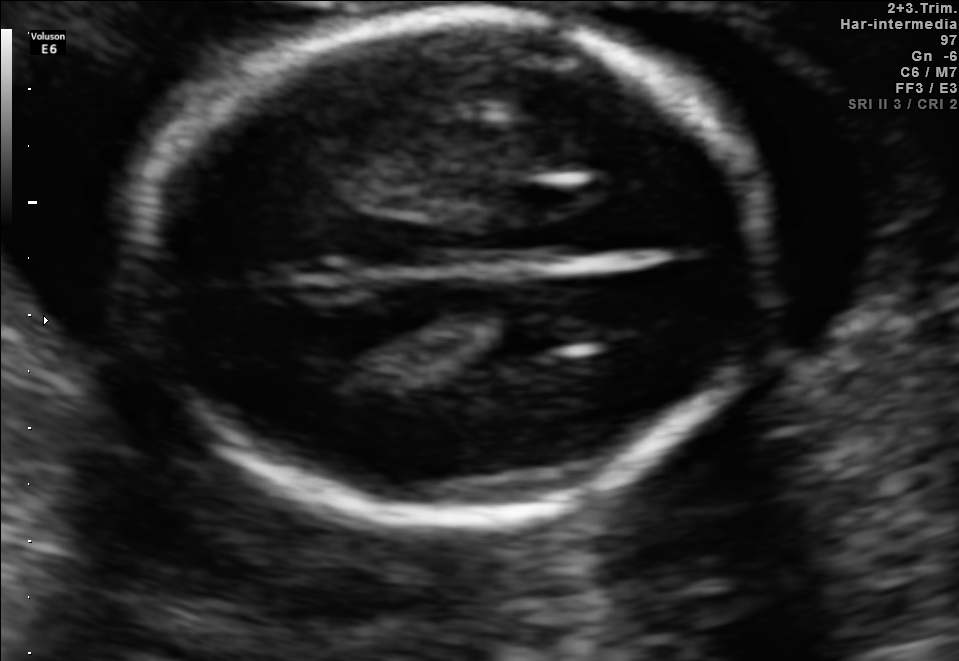
Fetal brain, trans-thalamic plane. Where is the fetal head?

Head bounding box: [125,17,768,518]